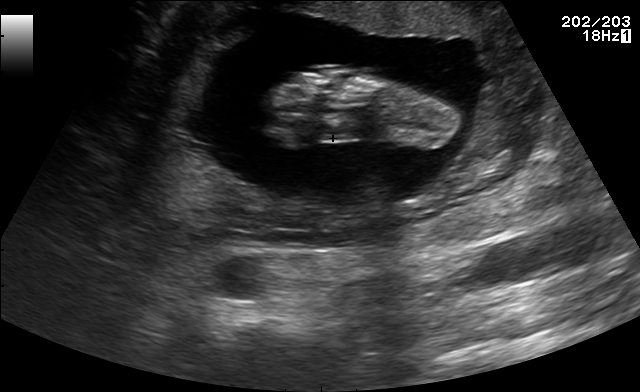
Which standard ultrasound plane is shown: fetal abdomen, fetal brain, fetal femur, fetal thorax, maternal cervix, or other? If it's fetal brain and one of the three standard brain planes (trans-thalamic, trans-cerebellum, trans-ventricular), name which.

Other